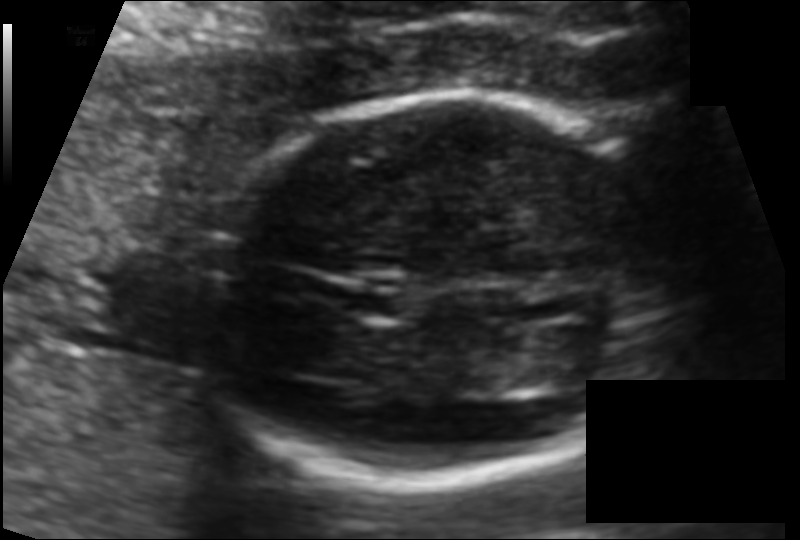
From this fetal ultrasound, estimate the head circumference (image width 80.0 mm).

Head circumference: 142.2 mm.